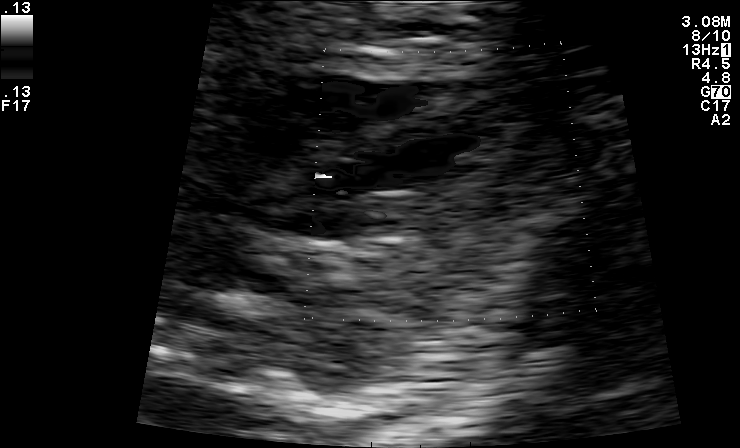
This is a 2D ultrasound frame. Does it show fetal abdomen, fetal brain, fetal femur, fetal thorax, maternal cervix, or other? If it's fetal brain and one of the three standard brain planes (trans-thalamic, trans-cerebellum, trans-ventricular), name which.

Other